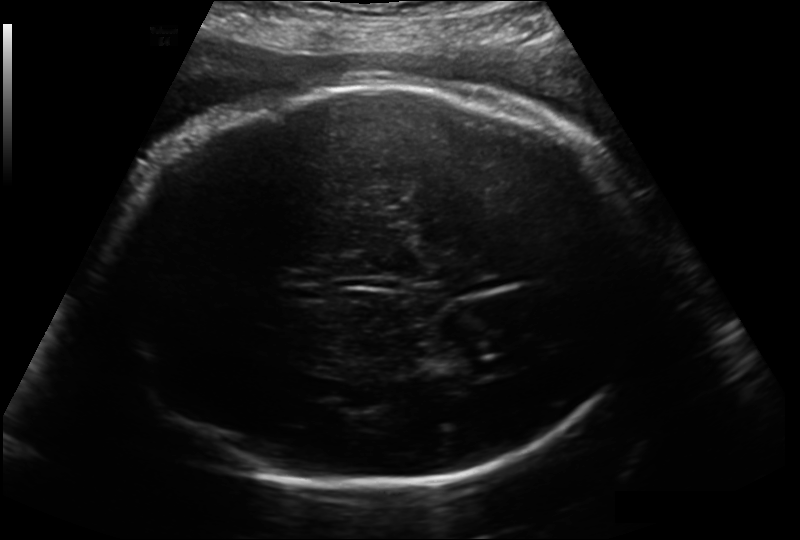
Fetal head ultrasound. Image width: 171.3 mm. Give [x1,y1,x2,y2] bounding boxes for each visible structure among: fetal head, CSP, LV.

Head: [101,83,647,489]